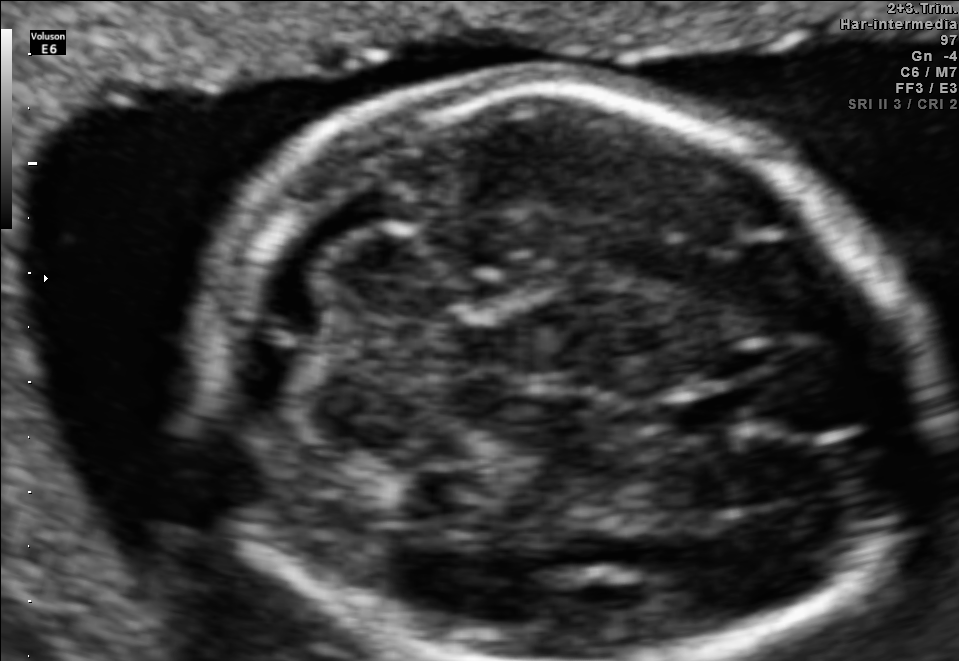
In this fetal brain, trans-cerebellum plane, give bounding boxes for the head outline, cavum septum pellucidum (CSP), and lateral ventricle (LV), where visible.

Head: [202,85,937,660]
CSP: [666,381,770,447]